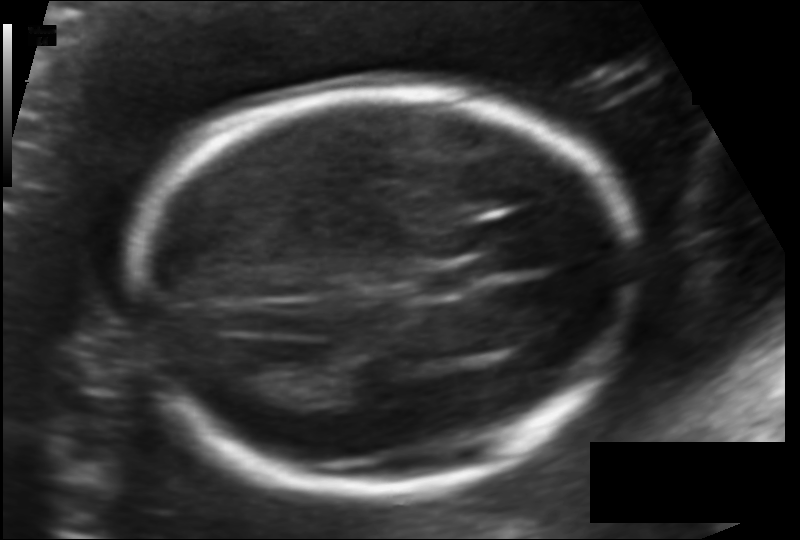
In this fetal head ultrasound, give the bounding box of the fetal head. Image width: 99.3 mm.

[133,88,636,488]